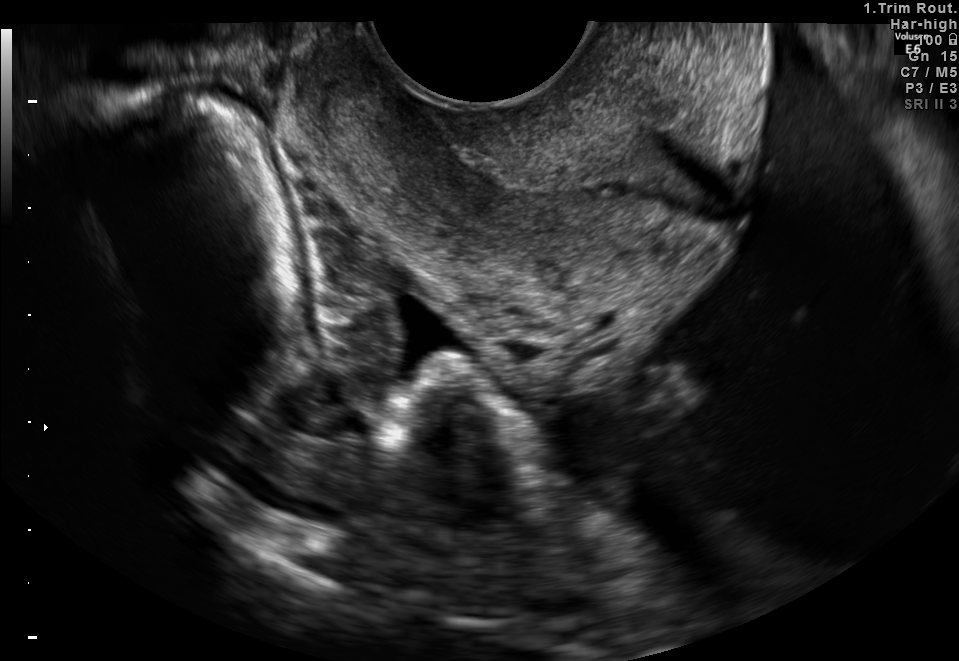
Identify the standard plane in this ultrasound image: fetal abdomen, fetal brain, fetal femur, fetal thorax, maternal cervix, or other. If it's fetal brain and one of the three standard brain planes (trans-thalamic, trans-cerebellum, trans-ventricular), name which.

Maternal cervix